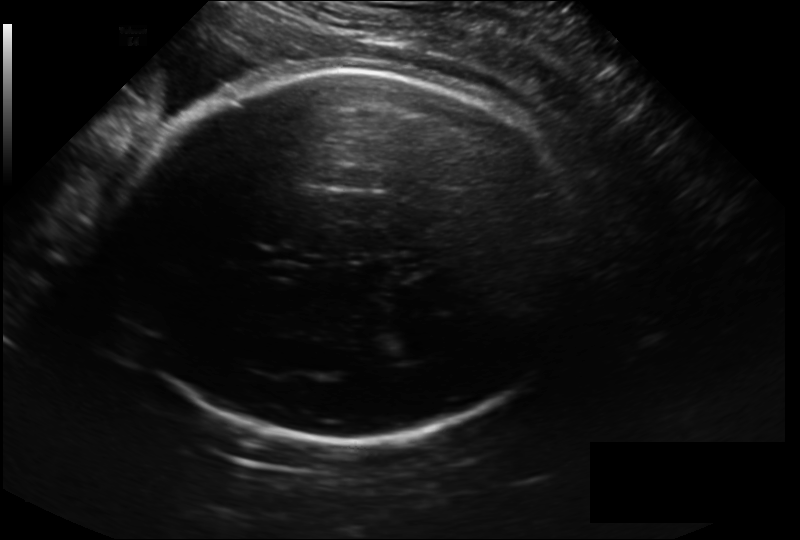
In this fetal head ultrasound, give bounding boxes for the head outline, cavum septum pellucidum (CSP), and lateral ventricle (LV), where visible. Image width: 182.1 mm.

Head: [116,70,582,442]